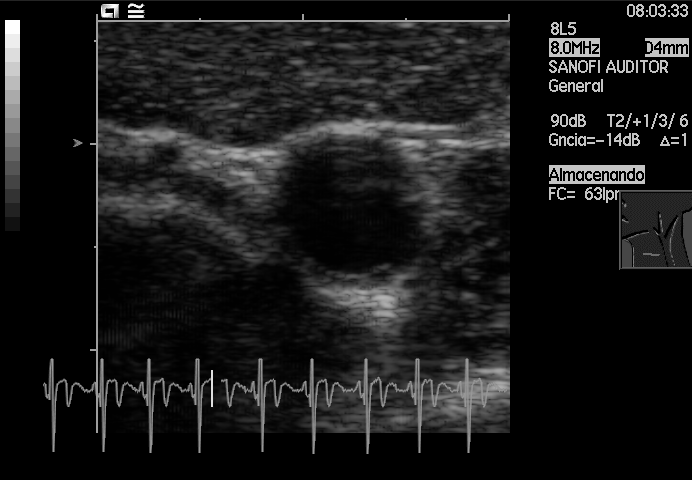
This is a 2D ultrasound frame. Does it show fetal abdomen, fetal brain, fetal femur, fetal thorax, maternal cervix, or other? If it's fetal brain and one of the three standard brain planes (trans-thalamic, trans-cerebellum, trans-ventricular), name which.

Other